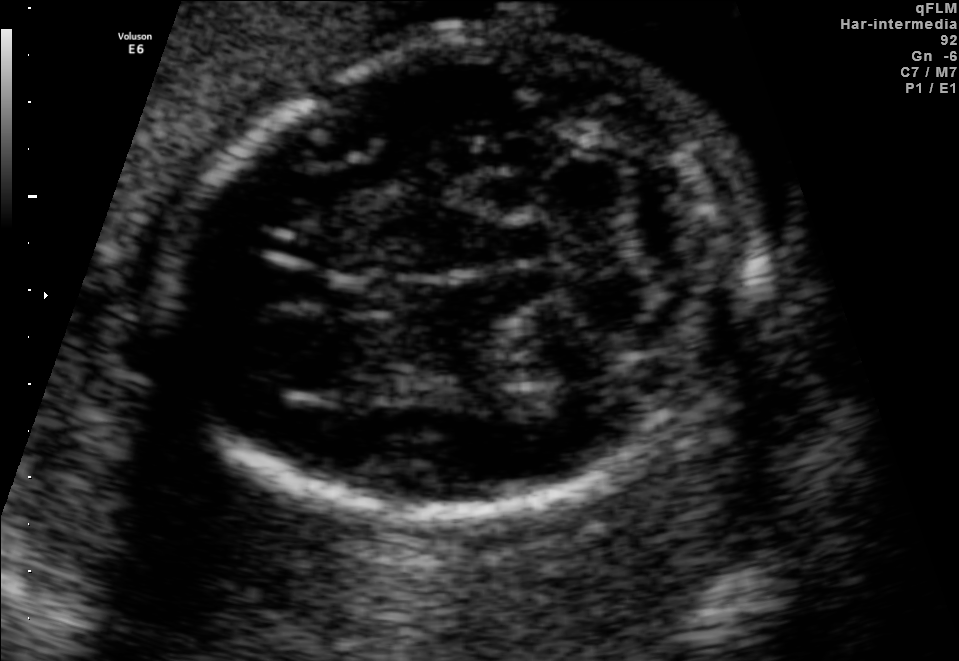
In this fetal brain, trans-cerebellum plane, give the bounding box of the fetal head.

[180,38,749,517]